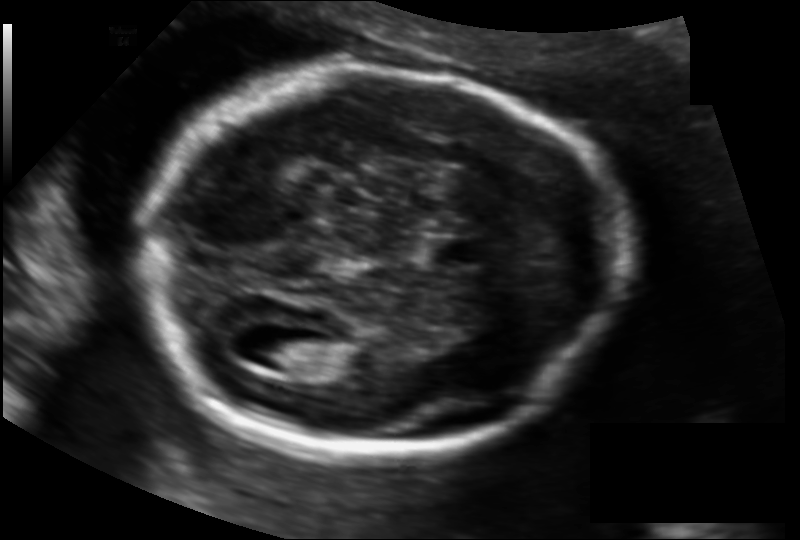
Fetal head ultrasound. Image width: 102.3 mm. Where is the fetal head?

Head bounding box: [142,69,621,452]